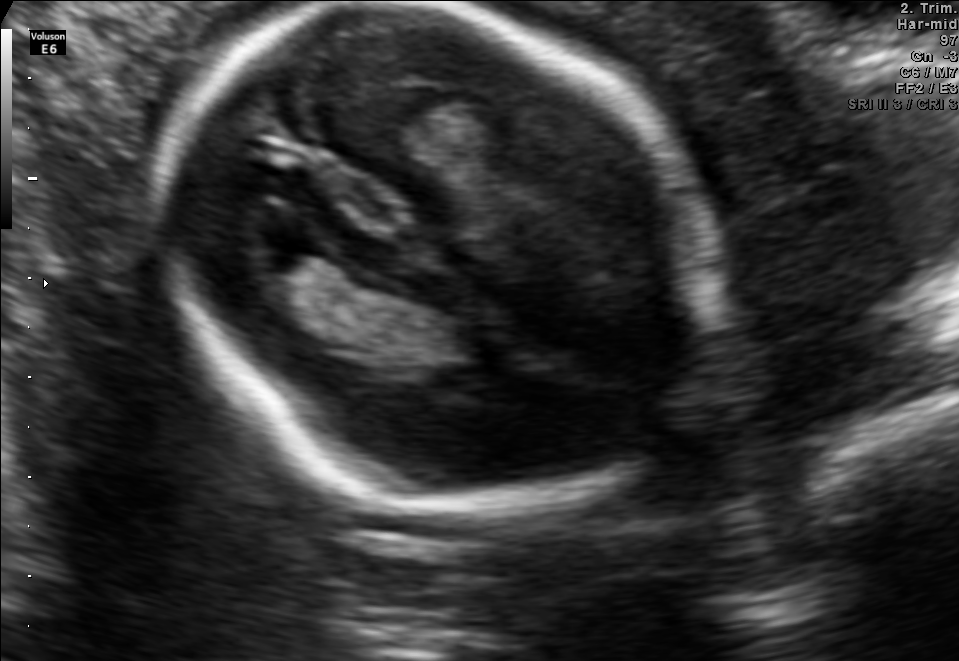
In this fetal brain, trans-thalamic plane, give the bounding box of the lateral ventricle.

[219,183,332,297]